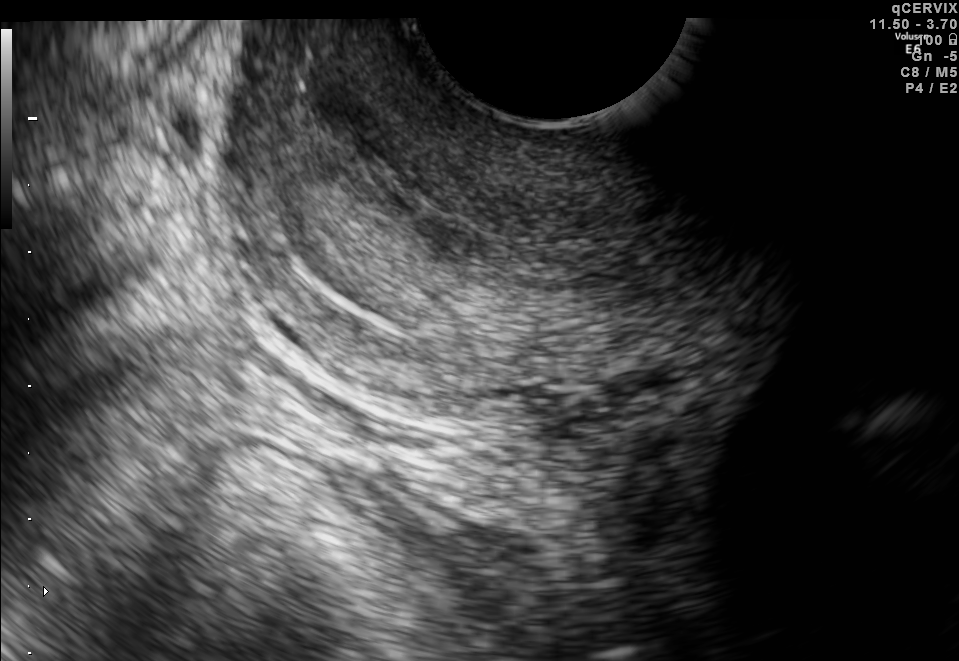
Identify the standard plane in this ultrasound image: fetal abdomen, fetal brain, fetal femur, fetal thorax, maternal cervix, or other. If it's fetal brain and one of the three standard brain planes (trans-thalamic, trans-cerebellum, trans-ventricular), name which.

Maternal cervix